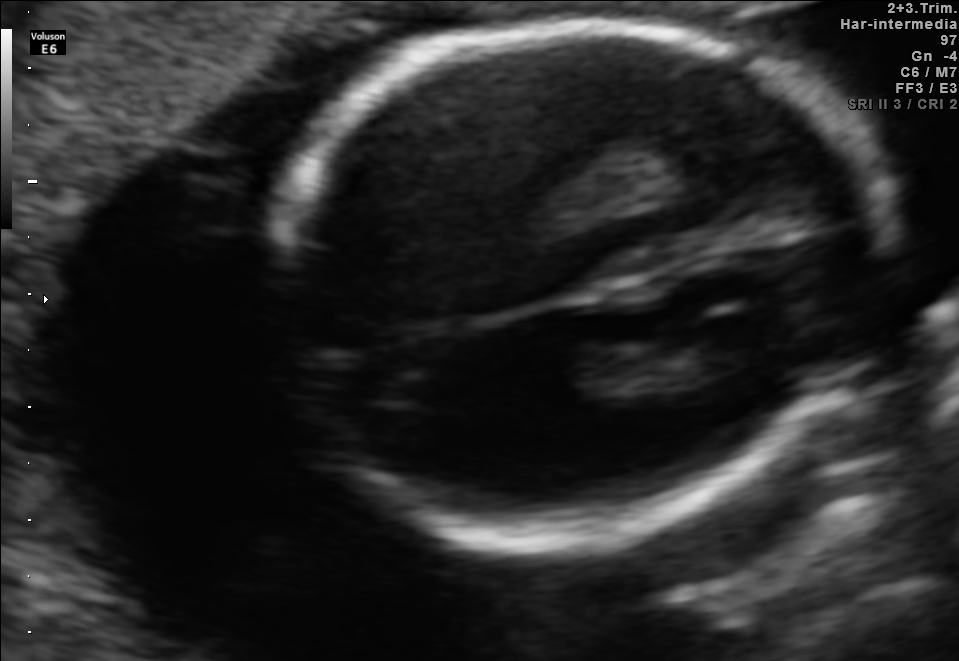
In this fetal brain, trans-thalamic plane, give the bounding box of the fetal head.

[263,20,874,541]